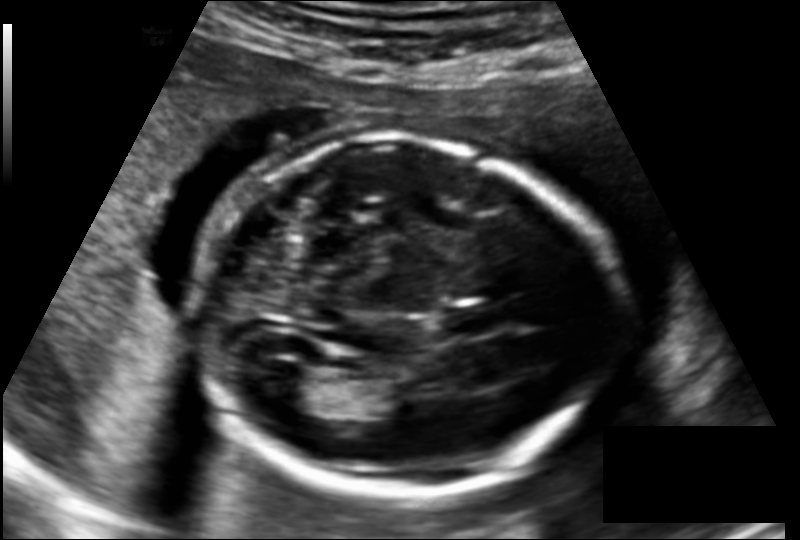
What is the fetal head circumference? Image width is 115.9 mm.

183.1 mm